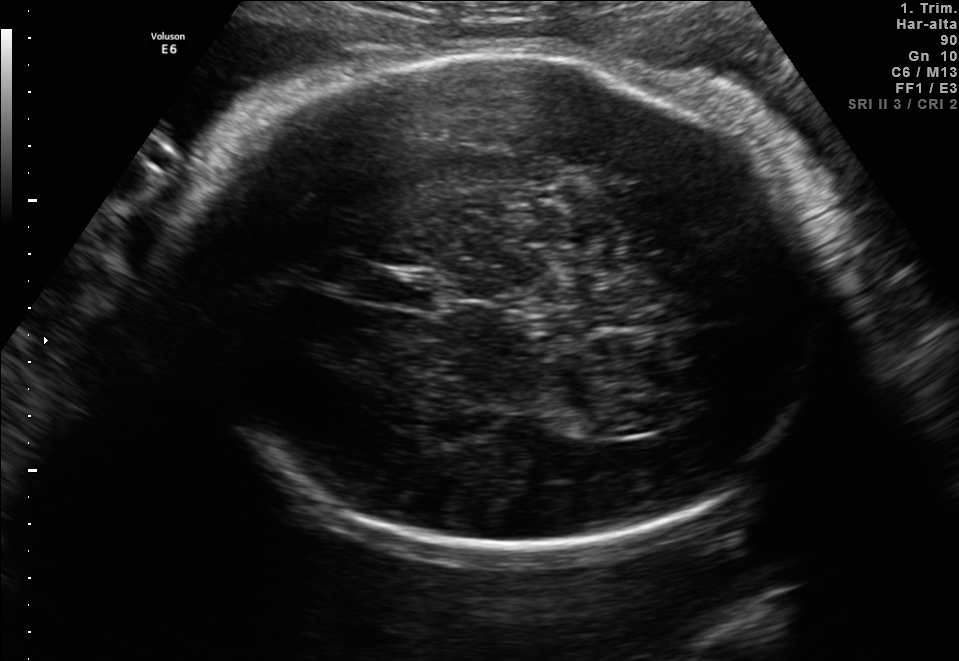
Fetal brain, trans-thalamic plane. Where is the cavum septum pellucidum?

CSP bounding box: [360,265,438,311]